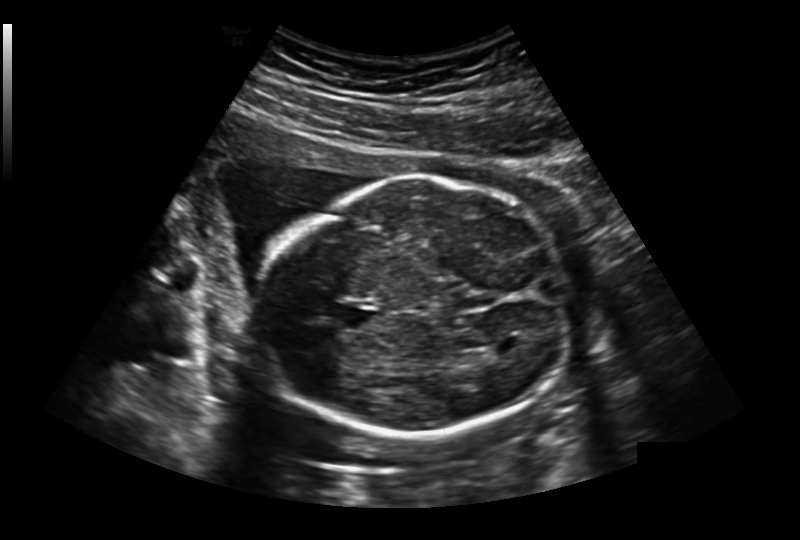
Estimate the fetal head circumference from this 2D ultrasound.

Head circumference: 213.2 mm (image width 188.6 mm).